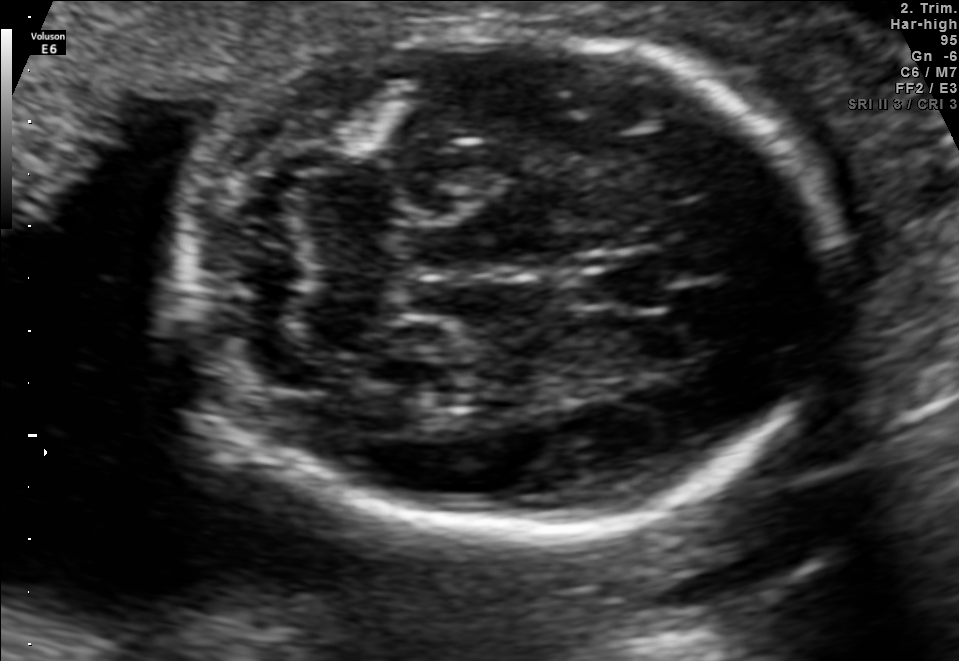
Fetal brain, trans-cerebellum plane. Give [x1,y1,x2,y2] bounding boxes for each visible structure among: fetal head, CSP, LV.

Head: [182,25,835,536]
CSP: [584,261,677,316]